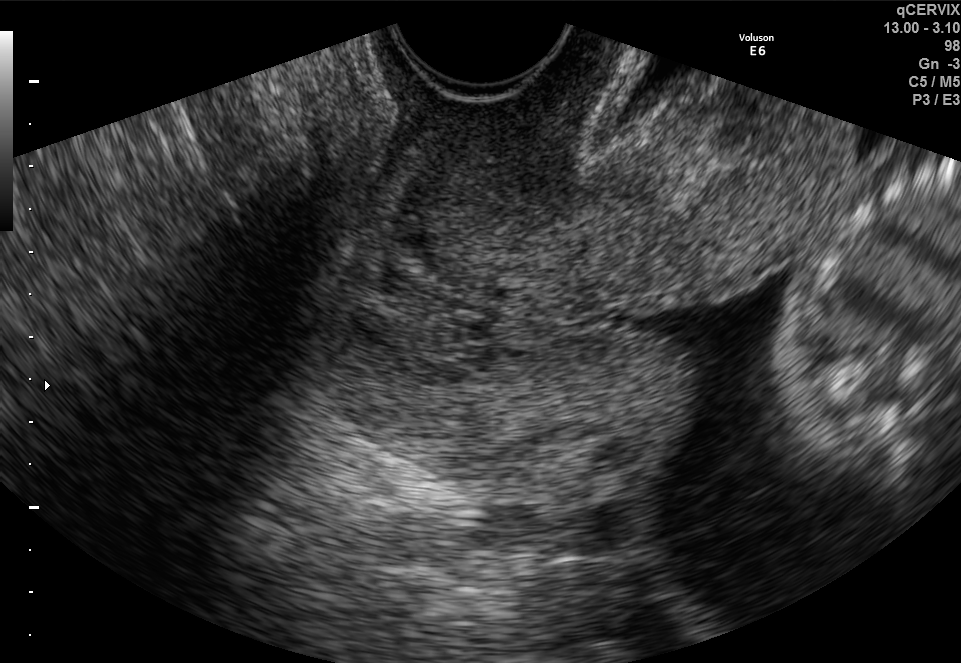
Which standard ultrasound plane is shown: fetal abdomen, fetal brain, fetal femur, fetal thorax, maternal cervix, or other? If it's fetal brain and one of the three standard brain planes (trans-thalamic, trans-cerebellum, trans-ventricular), name which.

Maternal cervix